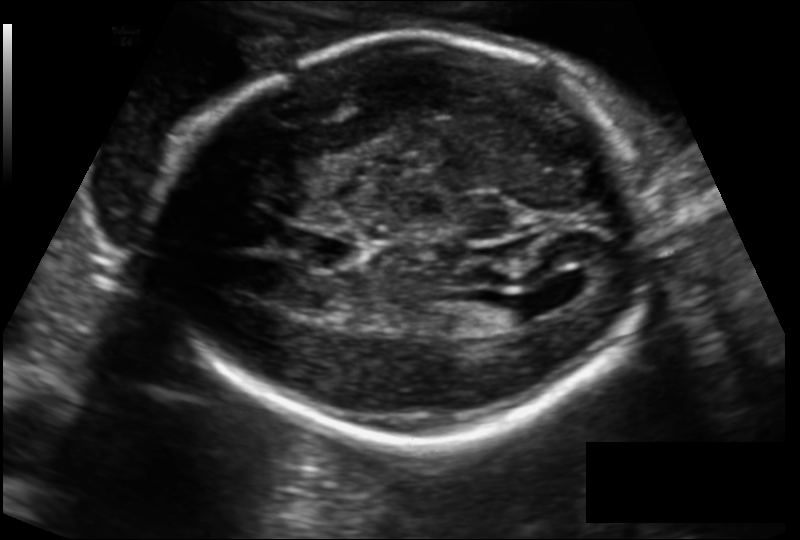
In this fetal head ultrasound, give the bounding box of the fetal head. Image width: 119.5 mm.

[154,35,659,440]